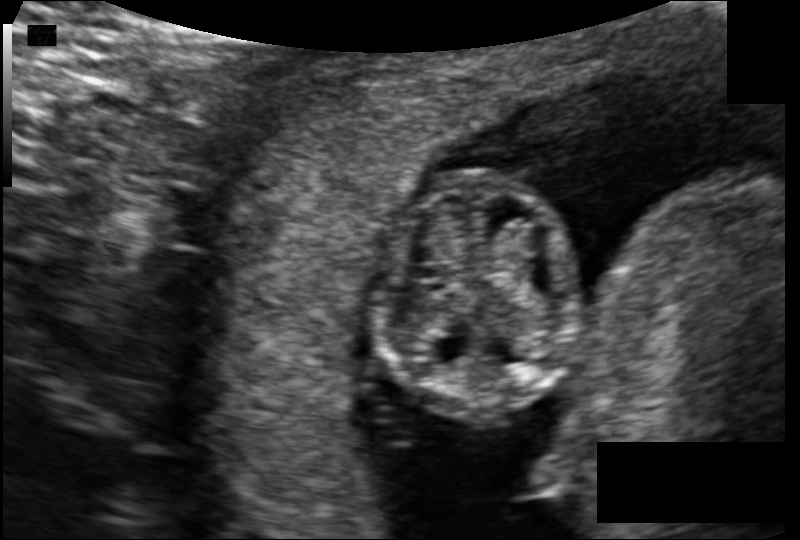
Fetal head ultrasound. Image width: 81.0 mm. Give [x1,y1,x2,y2] bounding boxes for each visible structure among: fetal head, CSP, LV.

Head: [373,172,579,414]